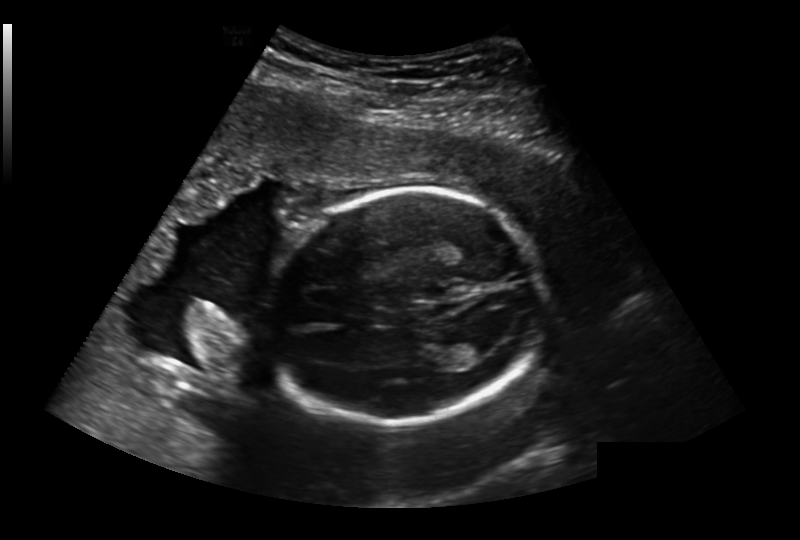
Fetal head ultrasound. Image width: 188.7 mm. Give [x1,y1,x2,y2] bounding boxes for each visible structure among: fetal head, CSP, LV.

Head: [264,190,541,425]
Lateral ventricle: [444,323,499,370]